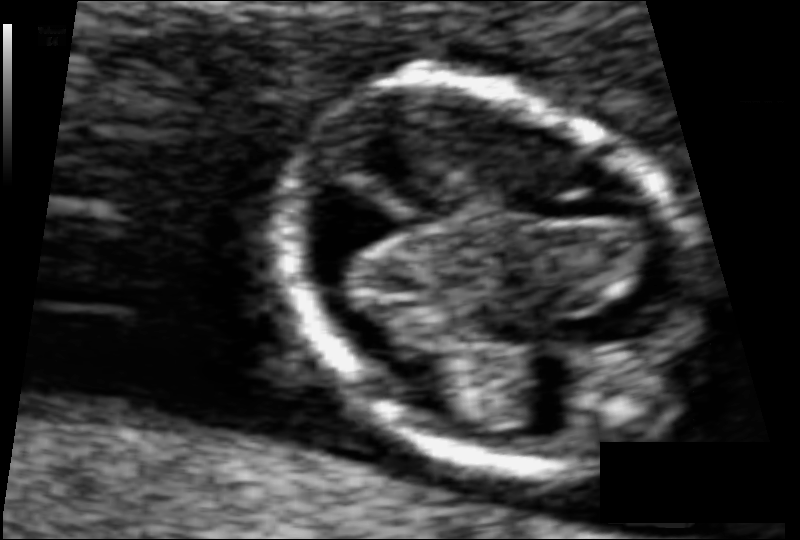
Fetal head ultrasound. Image width: 46.0 mm. Where is the fetal head?

Head bounding box: [276,82,697,457]